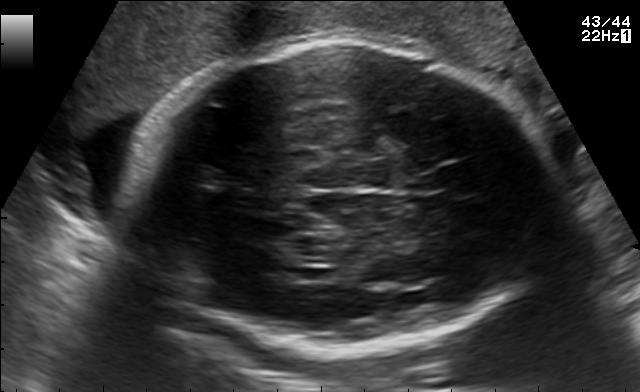
Fetal brain, trans-thalamic plane. Locate the fetal head and, if visible, the cavum septum pellucidum (CSP) and lateral ventricle (LV). Give bounding boxes as [x1,y1,x2,y2].

Head: [131,43,552,357]